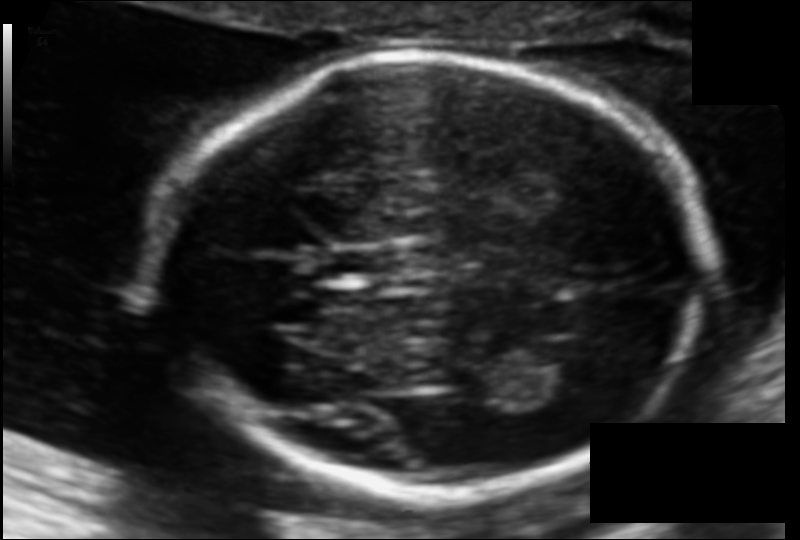
Estimate the fetal head circumference from this 2D ultrasound.

Head circumference: 174.8 mm (image width 86.8 mm).